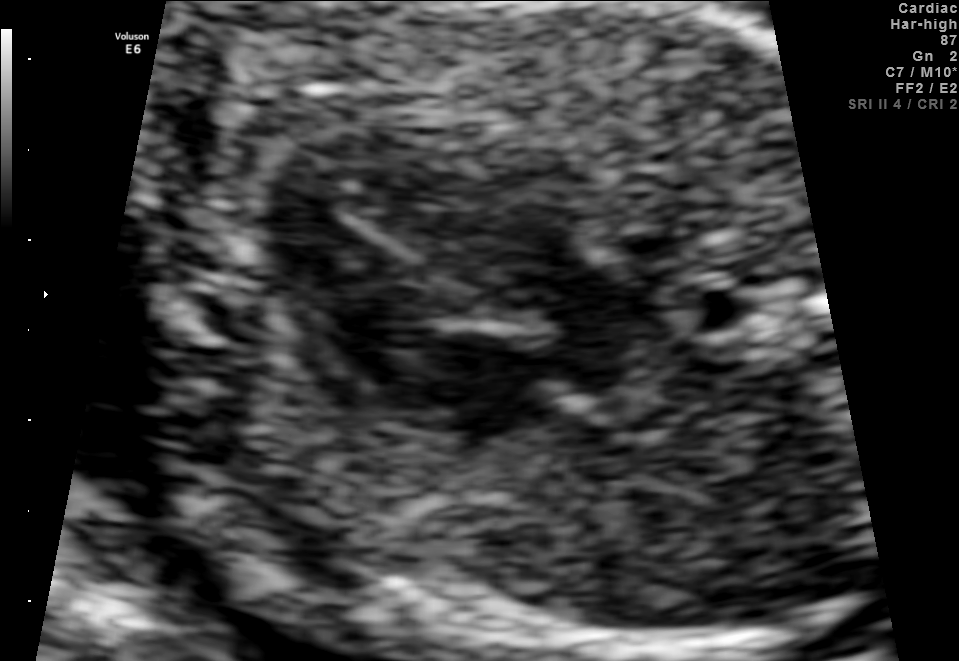
Which standard ultrasound plane is shown: fetal abdomen, fetal brain, fetal femur, fetal thorax, maternal cervix, or other? If it's fetal brain and one of the three standard brain planes (trans-thalamic, trans-cerebellum, trans-ventricular), name which.

Fetal thorax